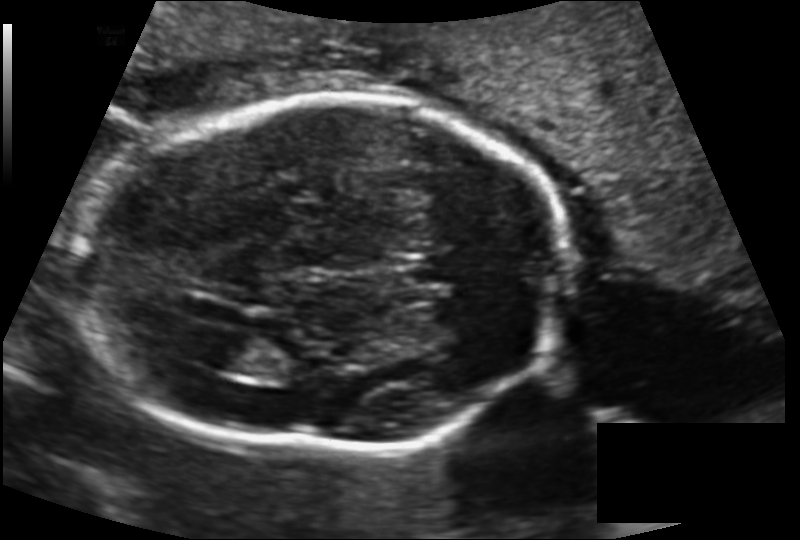
Fetal head ultrasound. Image width: 114.0 mm. Locate the lateral ventricle.

Lateral ventricle: [202,330,273,378]